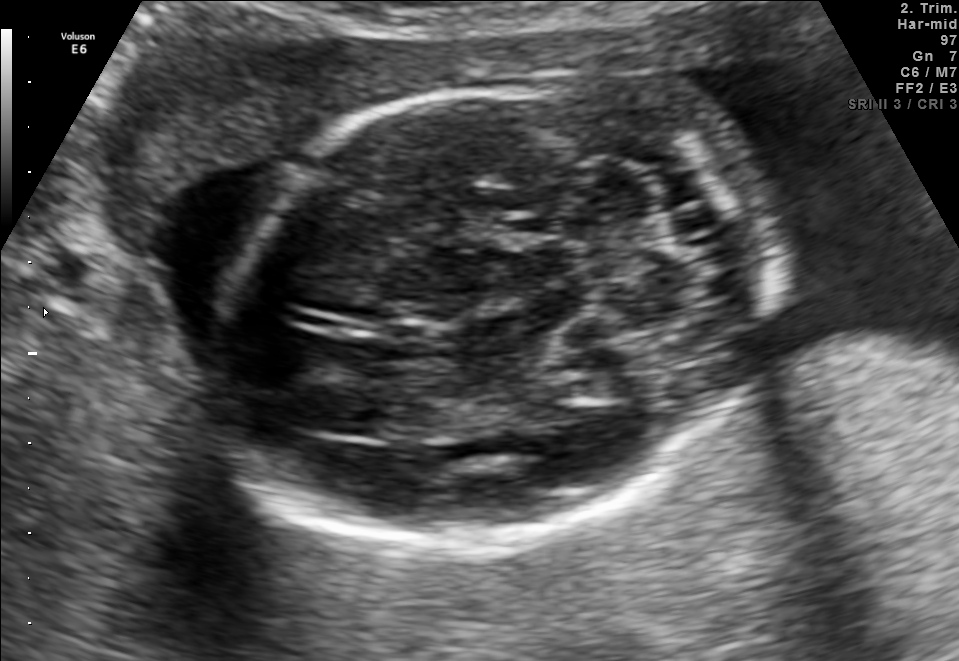
Fetal brain, trans-cerebellum plane. Give [x1,y1,x2,y2] bounding boxes for each visible structure among: fetal head, CSP, LV.

Head: [205,76,778,545]